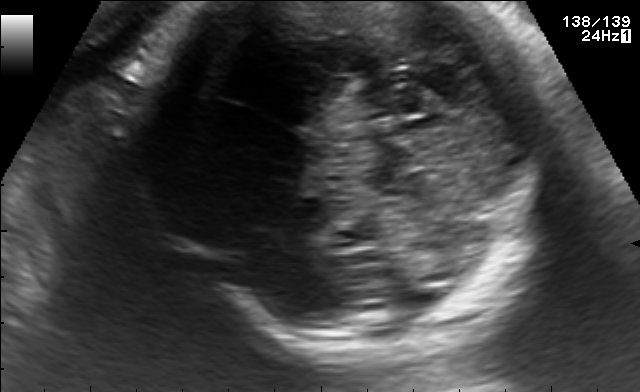
In this fetal brain, trans-cerebellum plane, give the bounding box of the fetal head.

[159,1,551,350]